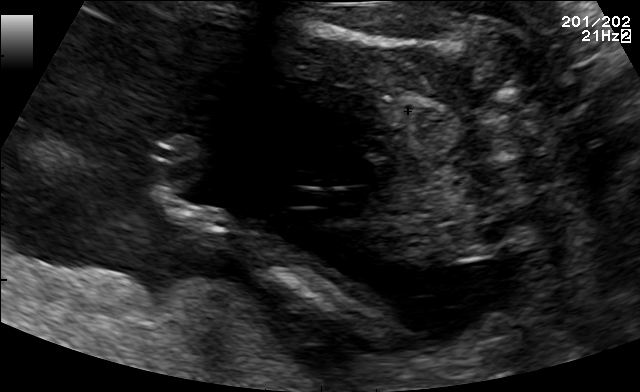
Which standard ultrasound plane is shown: fetal abdomen, fetal brain, fetal femur, fetal thorax, maternal cervix, or other? If it's fetal brain and one of the three standard brain planes (trans-thalamic, trans-cerebellum, trans-ventricular), name which.

Other